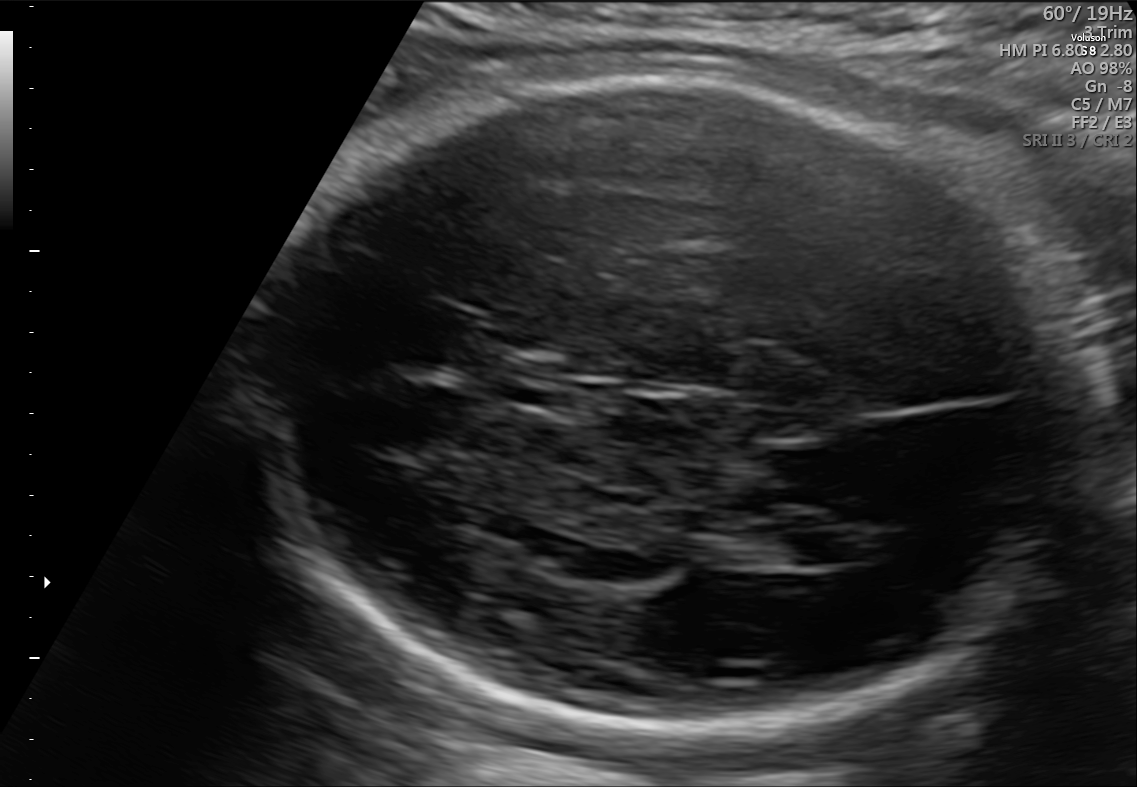
Classify this ultrasound image as one of these — fetal abdomen, fetal brain, fetal femur, fetal thorax, maternal cervix, or other. If it's fetal brain and one of the three standard brain planes (trans-thalamic, trans-cerebellum, trans-ventricular), name which.

Fetal brain (trans-ventricular plane)